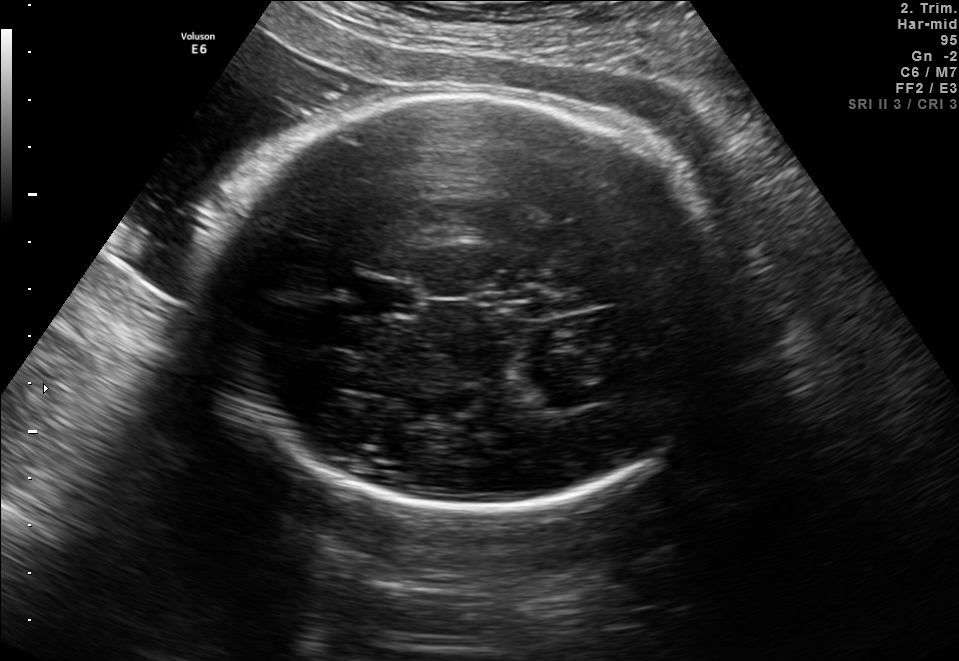
Fetal brain, trans-thalamic plane. Give [x1,y1,x2,y2] bounding boxes for each visible structure among: fetal head, CSP, LV.

Head: [214,96,741,509]
CSP: [355,277,418,318]
Lateral ventricle: [528,380,608,415]